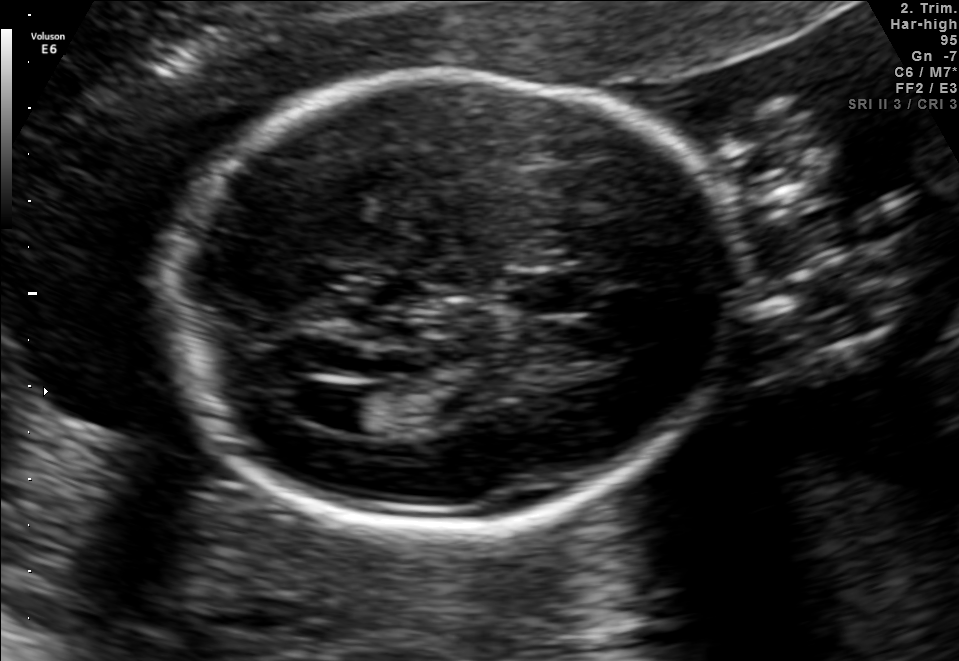
Fetal brain, trans-ventricular plane. Locate the fetal head and, if visible, the cavum septum pellucidum (CSP) and lateral ventricle (LV). Give bounding boxes as [x1,y1,x2,y2].

Head: [157,64,754,537]
CSP: [497,267,601,321]
Lateral ventricle: [272,372,379,436]